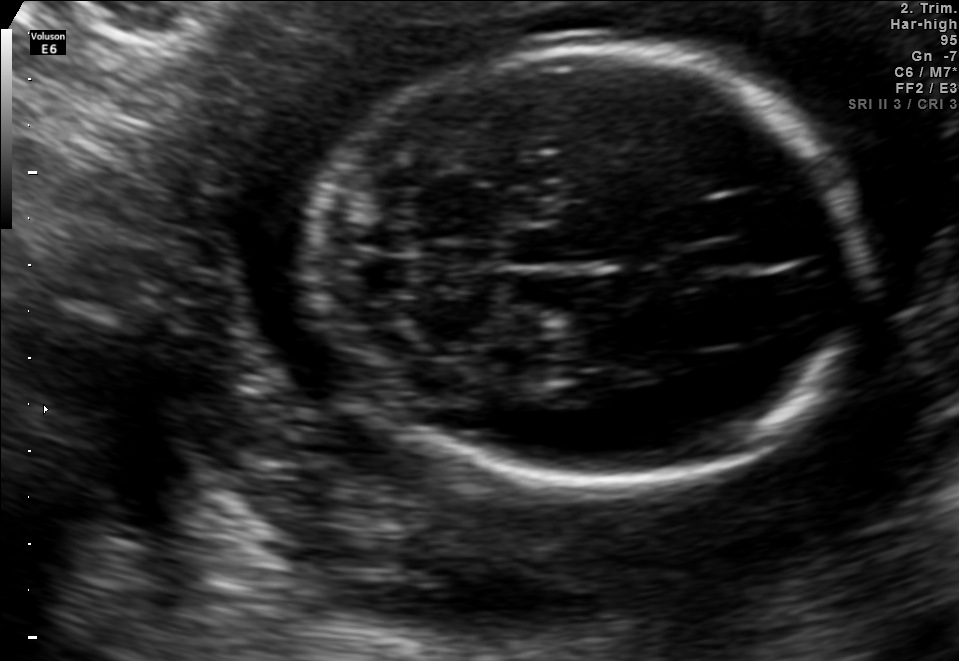
Fetal brain, trans-cerebellum plane. Give [x1,y1,x2,y2] bounding boxes for each visible structure among: fetal head, CSP, LV.

Head: [312,49,855,482]